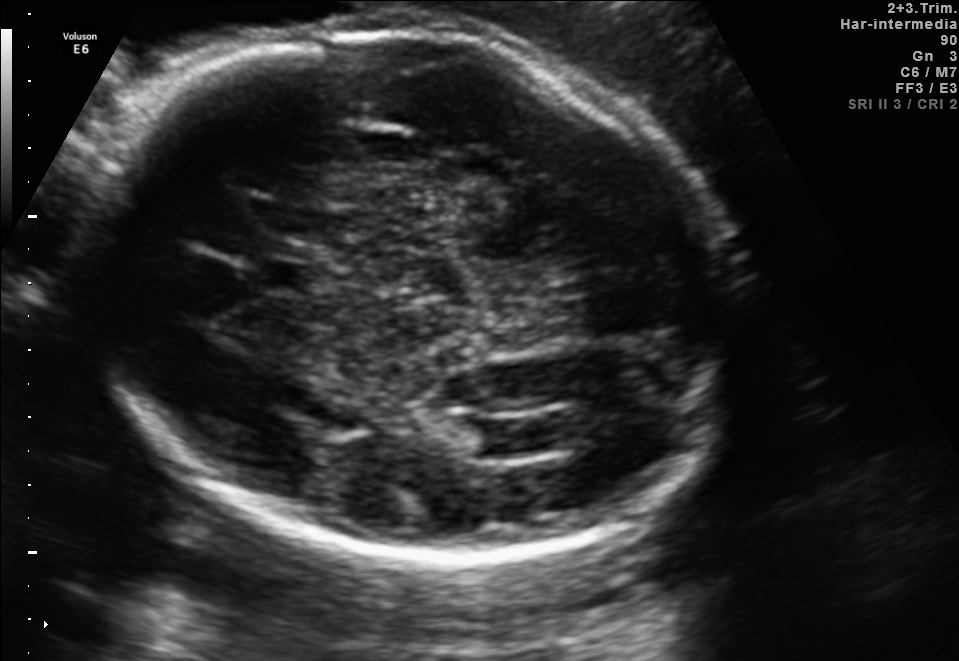
In this fetal brain, trans-ventricular plane, give bounding boxes for the head outline, cavum septum pellucidum (CSP), and lateral ventricle (LV), where visible.

Head: [67,17,760,570]
CSP: [229,244,332,305]
Lateral ventricle: [470,410,566,458]